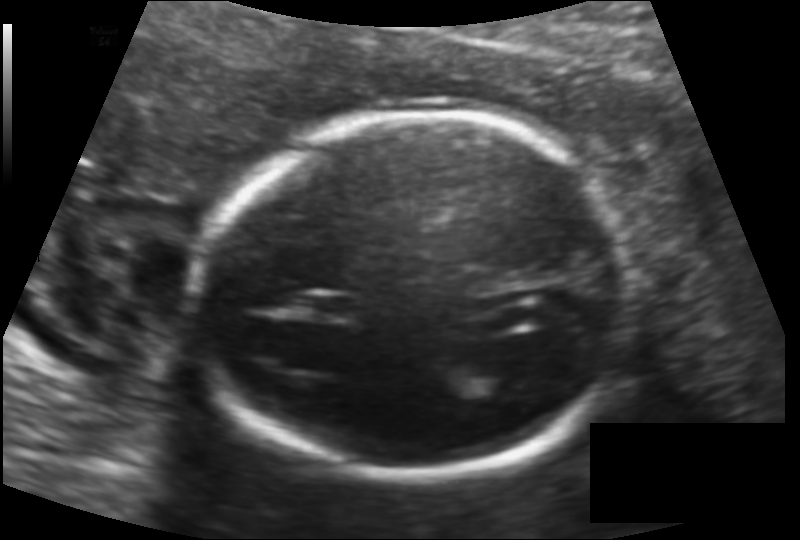
Fetal head ultrasound. Image width: 104.4 mm. Give [x1,y1,x2,y2] bounding boxes for each visible structure among: fetal head, CSP, LV.

Head: [198,115,631,474]
CSP: [304,292,357,320]